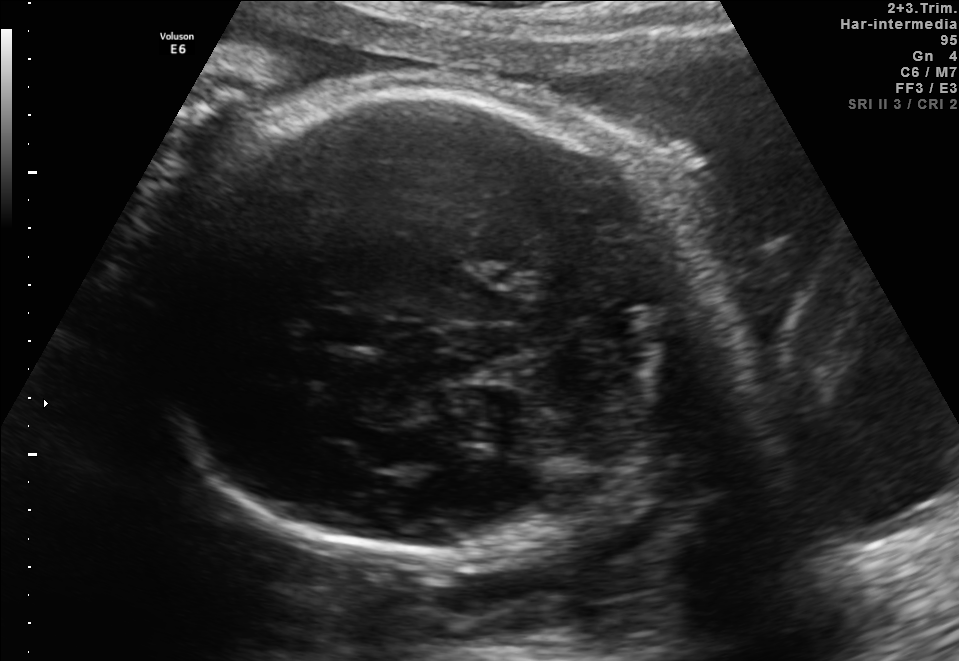
Fetal brain, trans-thalamic plane. Locate the cavum septum pellucidum.

CSP: [310,308,385,349]